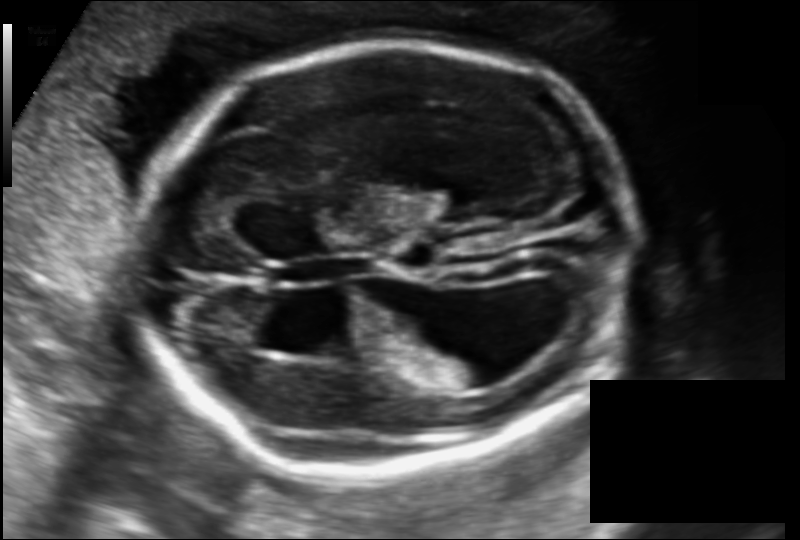
In this fetal head ultrasound, give bounding boxes for the head outline, cavum septum pellucidum (CSP), and lateral ventricle (LV), where visible. Image width: 112.8 mm.

Head: [133,44,635,466]